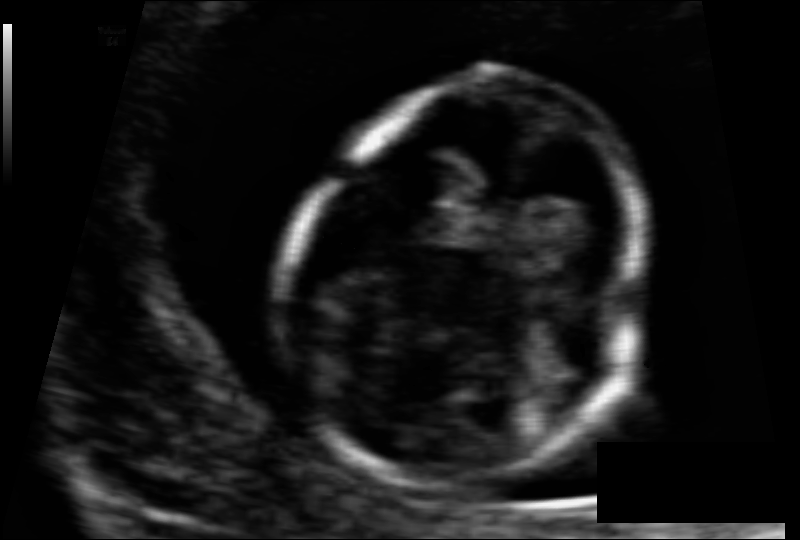
What is the fetal head circumference? Image width is 50.2 mm.

78.1 mm